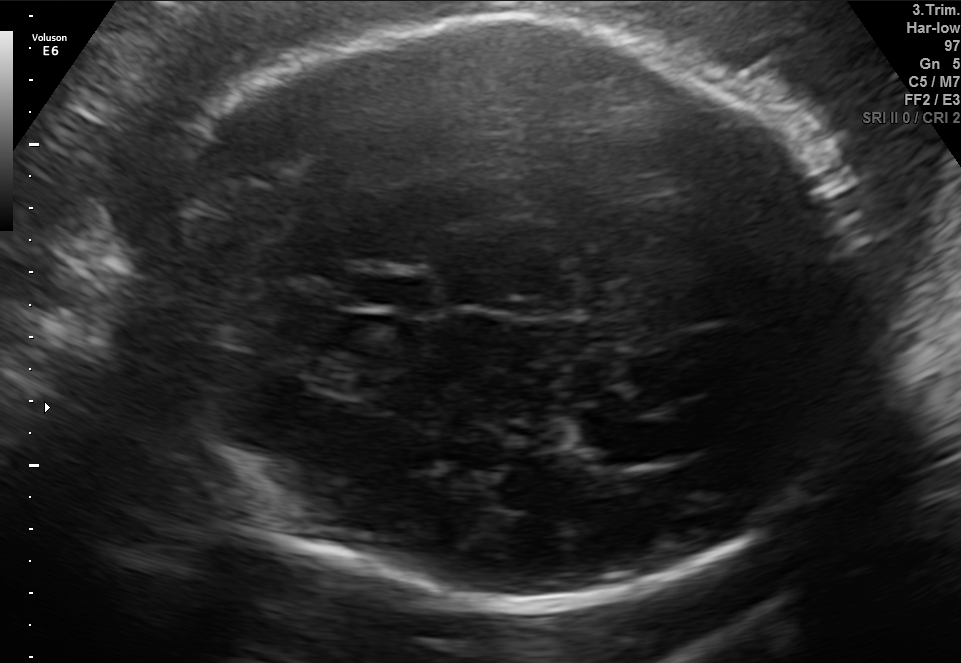
In this fetal brain, trans-thalamic plane, give bounding boxes for the head outline, cavum septum pellucidum (CSP), and lateral ventricle (LV), where visible.

Head: [152,19,875,608]
CSP: [356,274,431,312]
Lateral ventricle: [580,414,692,469]